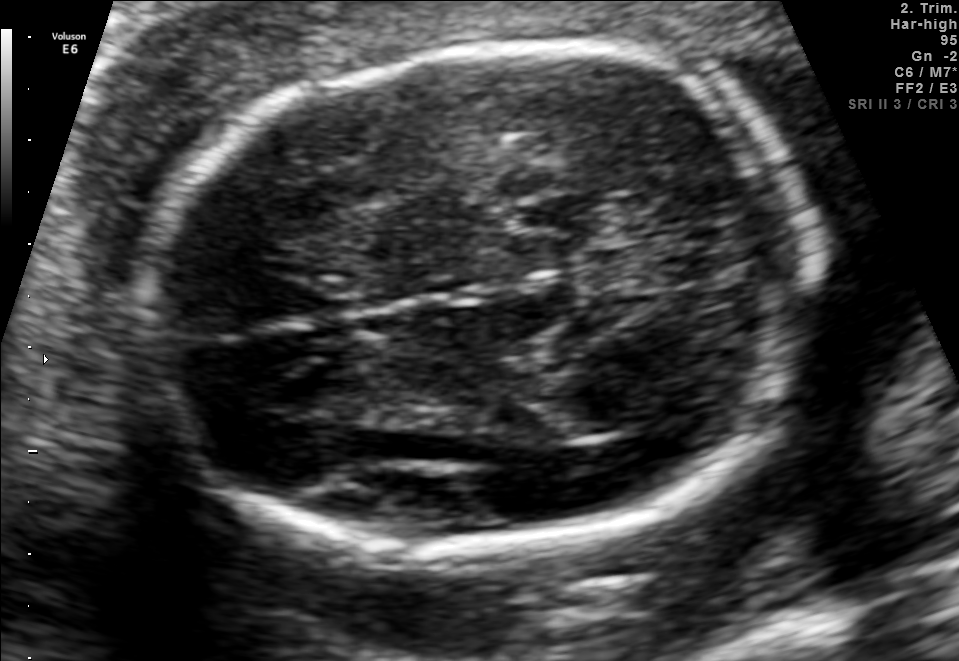
Fetal brain, trans-thalamic plane. Where is the lateral ventricle?

Lateral ventricle bounding box: [527,381,640,448]